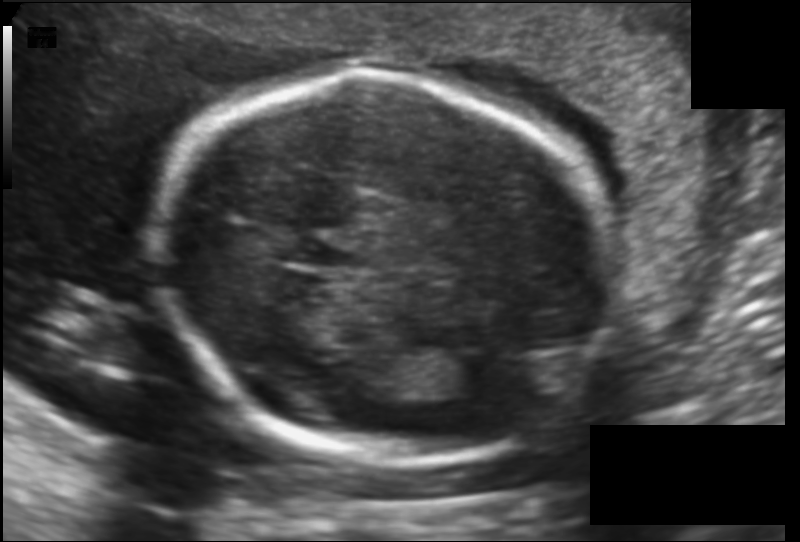
Estimate the fetal head circumference from this 2D ultrasound. Image width: 103.7 mm.

Head circumference: 179.9 mm.